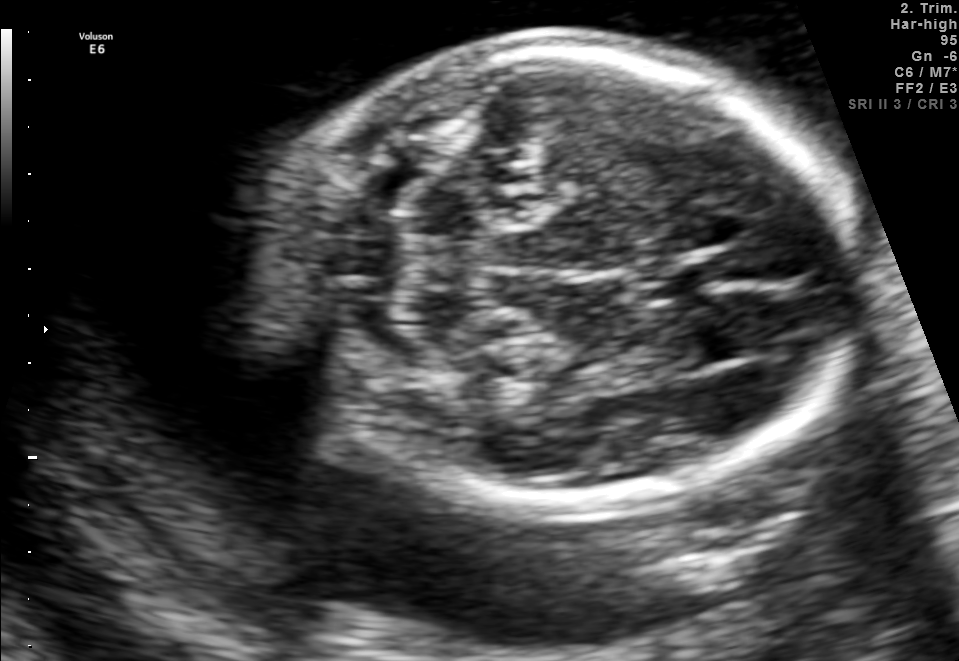
Classify this ultrasound image as one of these — fetal abdomen, fetal brain, fetal femur, fetal thorax, maternal cervix, or other. If it's fetal brain and one of the three standard brain planes (trans-thalamic, trans-cerebellum, trans-ventricular), name which.

Fetal brain (trans-cerebellum plane)